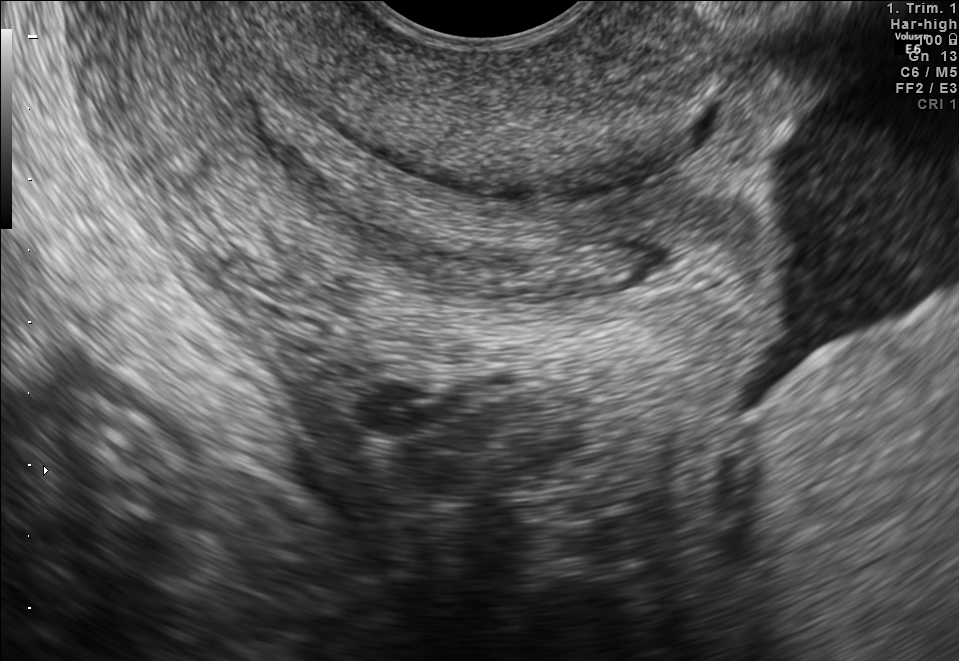
Classify this ultrasound image as one of these — fetal abdomen, fetal brain, fetal femur, fetal thorax, maternal cervix, or other. If it's fetal brain and one of the three standard brain planes (trans-thalamic, trans-cerebellum, trans-ventricular), name which.

Maternal cervix